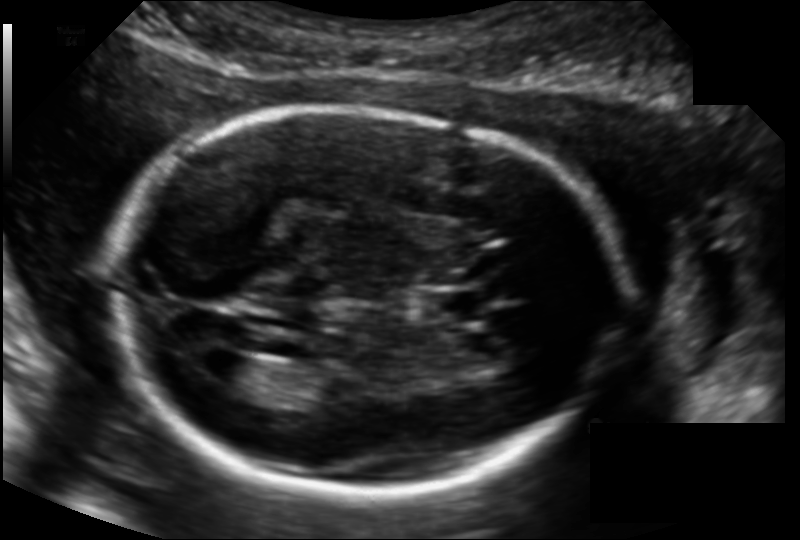
In this fetal head ultrasound, give the bounding box of the lateral ventricle. Image width: 107.7 mm.

[194,343,267,397]